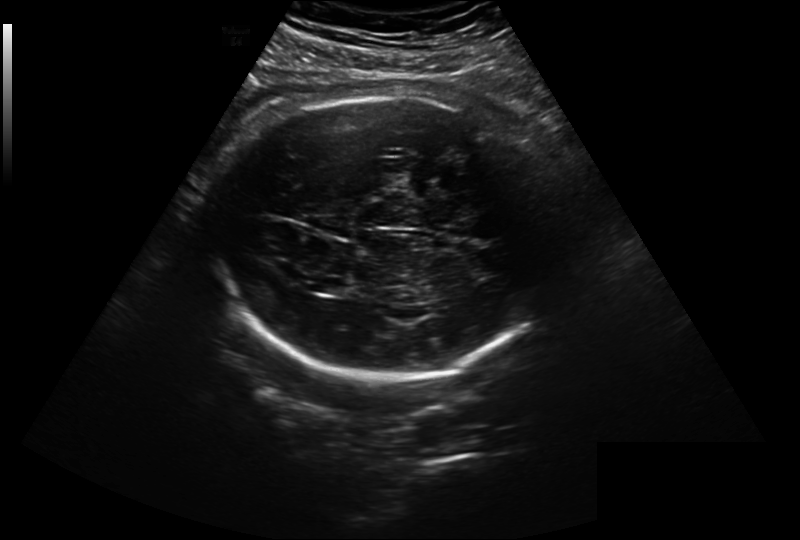
From this fetal ultrasound, estimate the head circumference (image width 239.2 mm).

Head circumference: 315.3 mm.